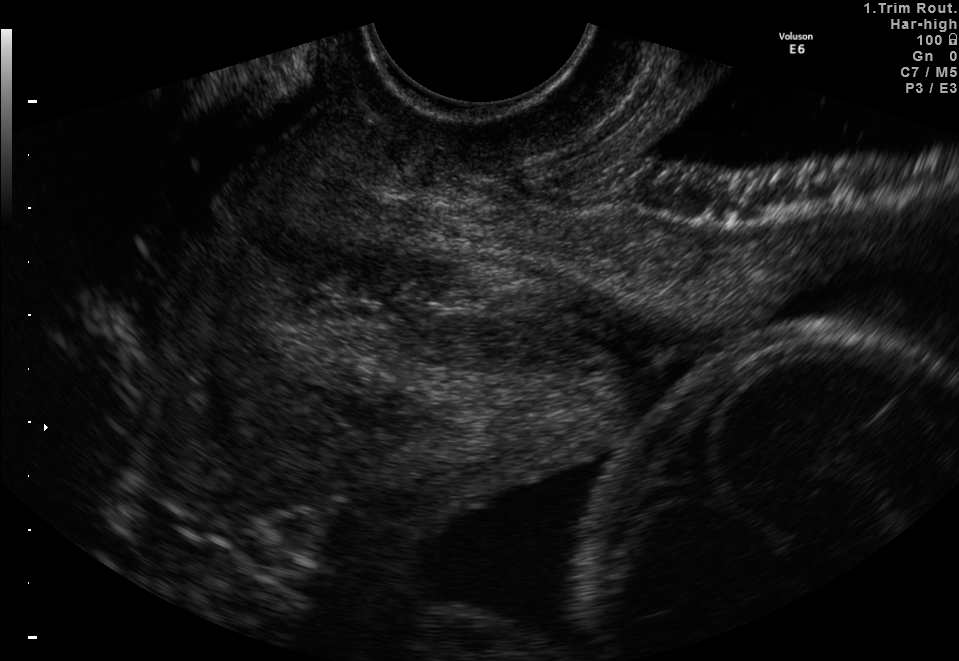
Identify the standard plane in this ultrasound image: fetal abdomen, fetal brain, fetal femur, fetal thorax, maternal cervix, or other. If it's fetal brain and one of the three standard brain planes (trans-thalamic, trans-cerebellum, trans-ventricular), name which.

Maternal cervix